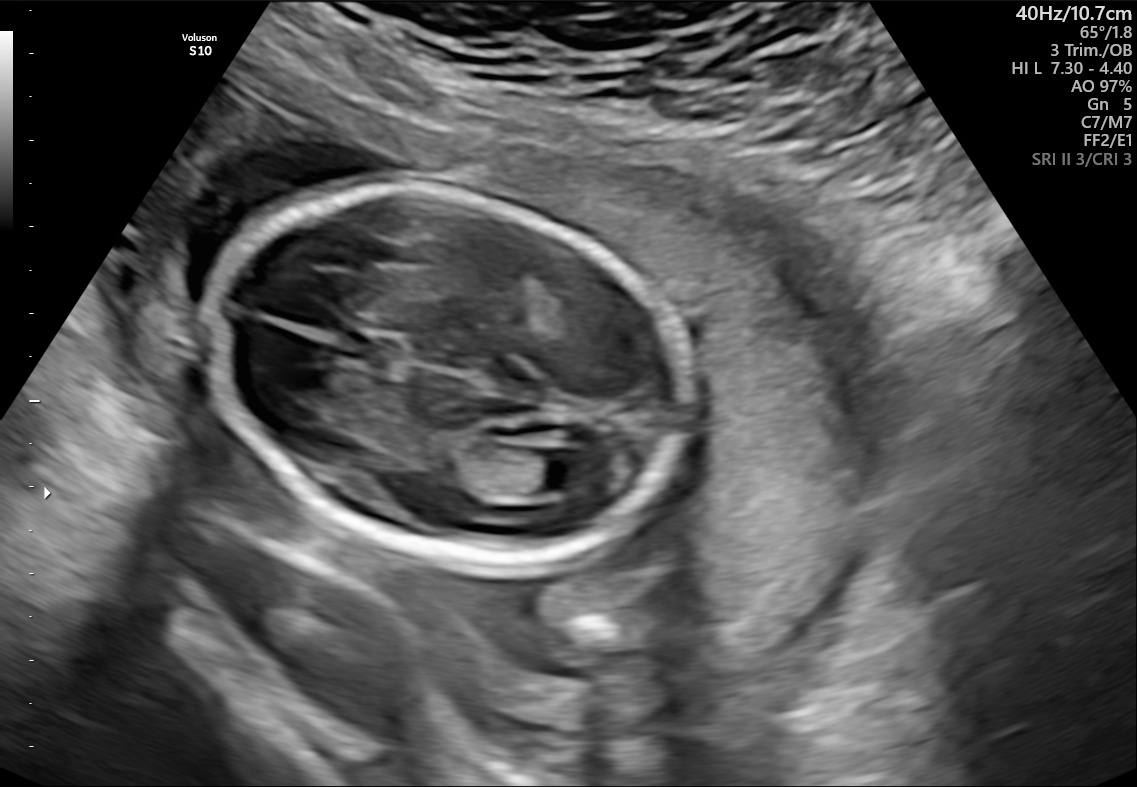
In this fetal brain, trans-ventricular plane, give bounding boxes for the head outline, cavum septum pellucidum (CSP), and lateral ventricle (LV), where visible.

Head: [205,183,692,566]
CSP: [340,329,391,370]
Lateral ventricle: [519,448,592,492]